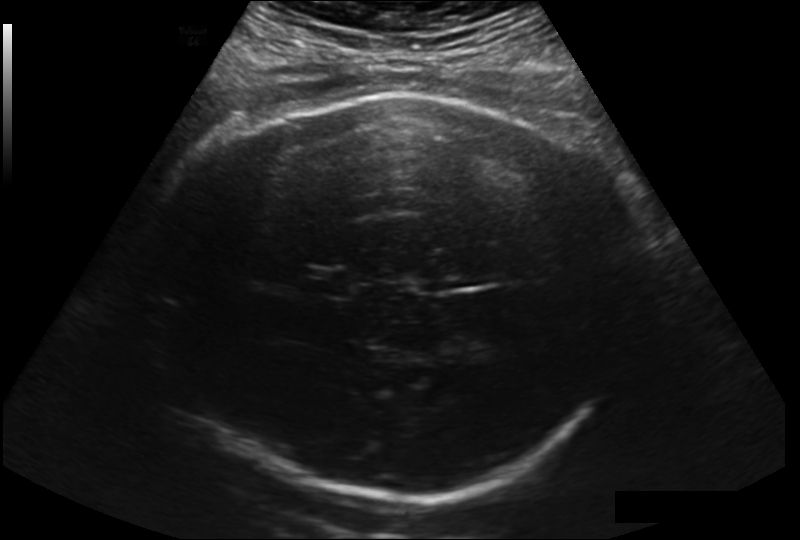
Measure the fetal head circumference shown in this ultrasound image. Image width: 179.8 mm.

Head circumference: 327.6 mm.